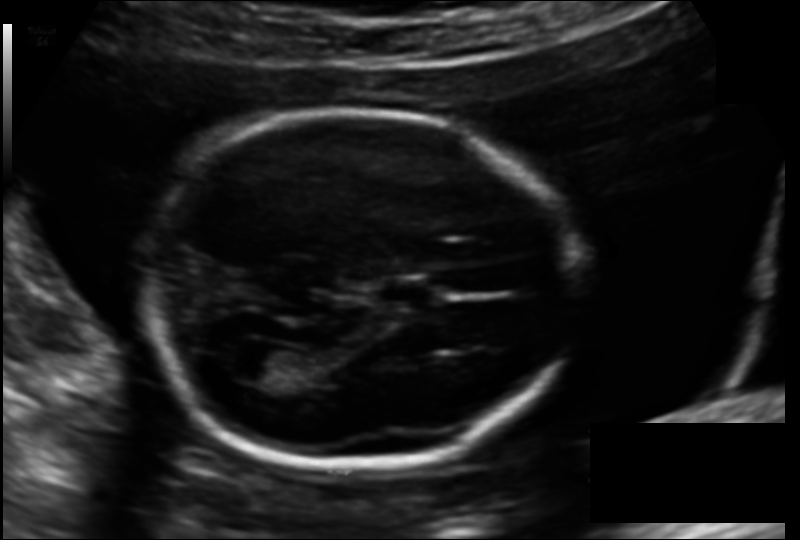
In this fetal head ultrasound, give the bounding box of the lateral ventricle. Image width: 109.9 mm.

[234,349,284,381]